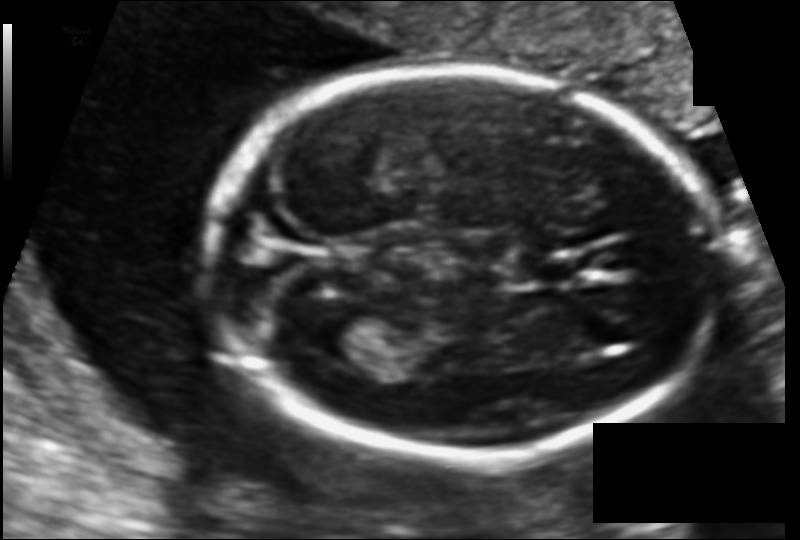
Fetal head ultrasound. Image width: 86.7 mm. Locate the fetal head and, if visible, the cavum septum pellucidum (CSP) and lateral ventricle (LV). Give bounding boxes as [x1,y1,x2,y2].

Head: [211,67,716,457]
CSP: [519,254,582,287]
Lateral ventricle: [300,297,382,367]